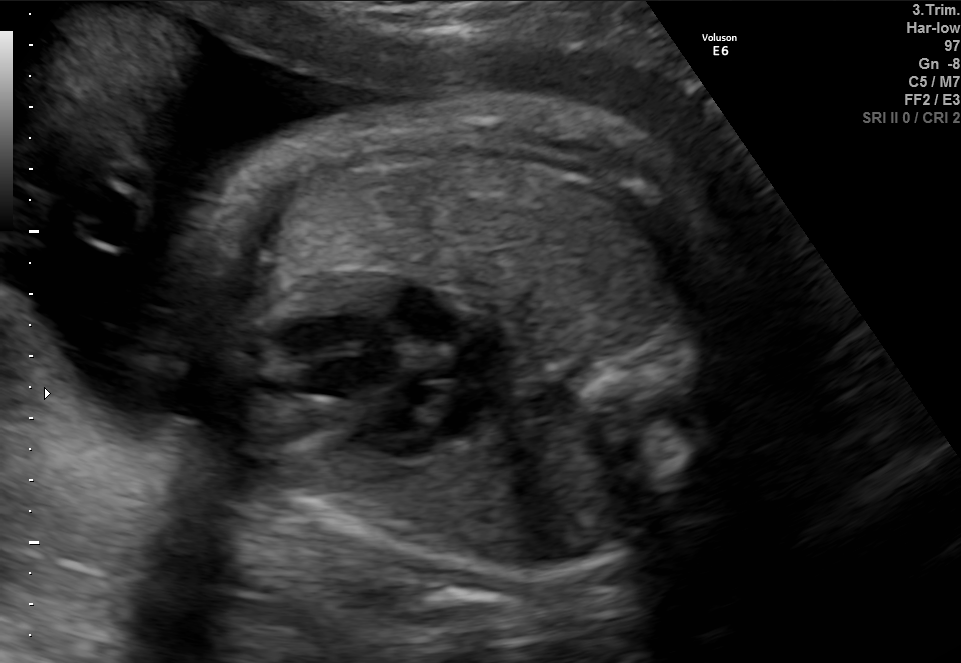
Which standard ultrasound plane is shown: fetal abdomen, fetal brain, fetal femur, fetal thorax, maternal cervix, or other? If it's fetal brain and one of the three standard brain planes (trans-thalamic, trans-cerebellum, trans-ventricular), name which.

Fetal thorax